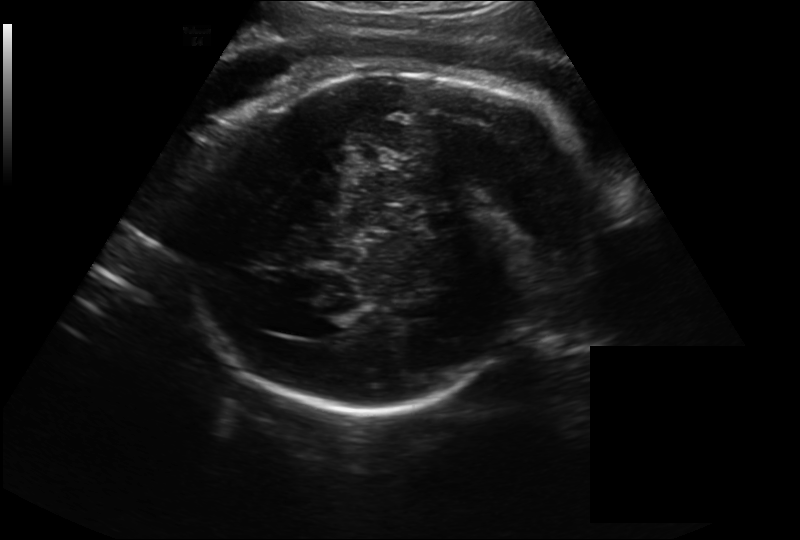
Fetal head ultrasound. Image width: 209.3 mm. Locate the fetal head.

Head: [194,65,585,408]